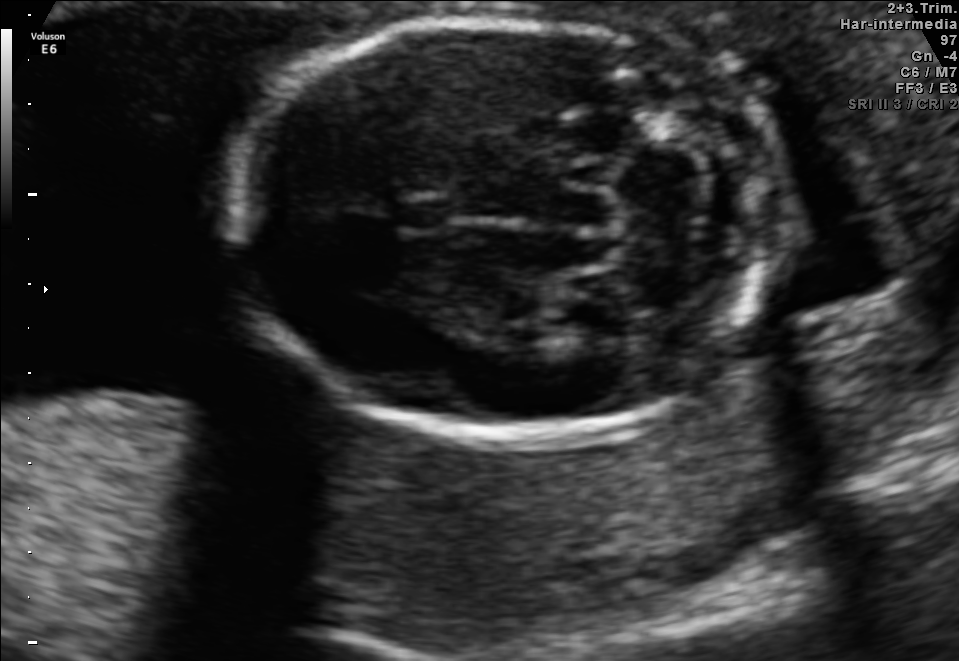
Fetal brain, trans-cerebellum plane. Locate the fetal head.

Head: [231,18,768,443]